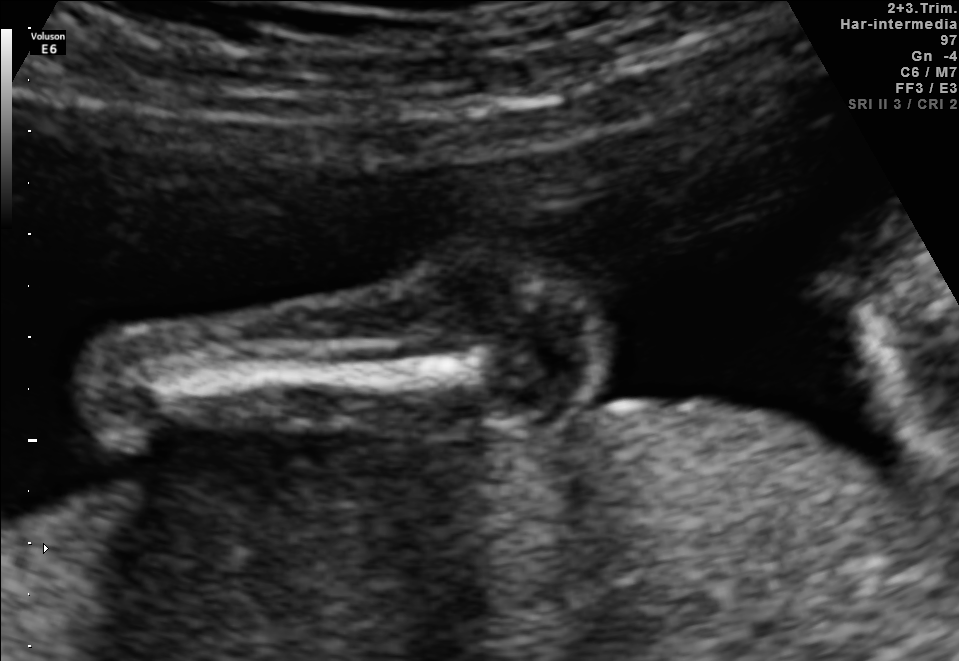
Which standard ultrasound plane is shown: fetal abdomen, fetal brain, fetal femur, fetal thorax, maternal cervix, or other? If it's fetal brain and one of the three standard brain planes (trans-thalamic, trans-cerebellum, trans-ventricular), name which.

Other